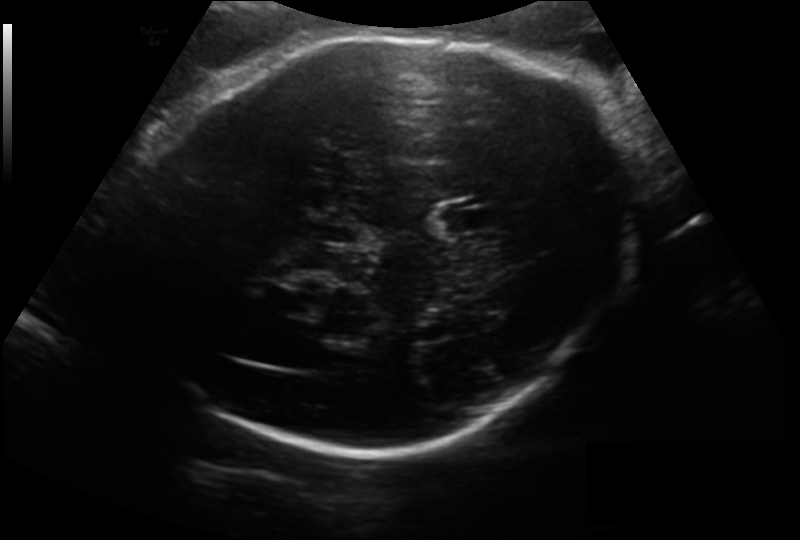
From this fetal ultrasound, estimate the head circumference (image width 160.1 mm).

Head circumference: 294.9 mm.